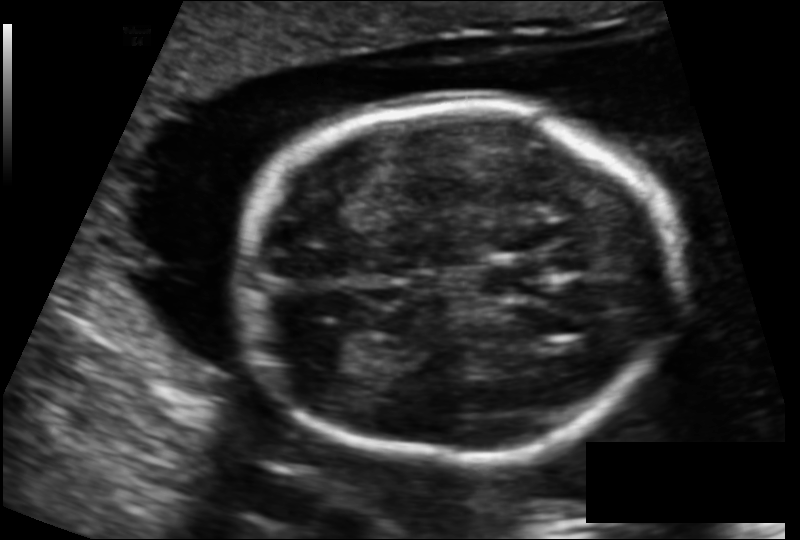
Fetal head ultrasound. Image width: 104.4 mm. Locate the fetal head and, if visible, the cavum septum pellucidum (CSP) and lateral ventricle (LV). Give bounding boxes as [x1,y1,x2,y2].

Head: [239,105,677,462]
CSP: [485,264,548,297]
Lateral ventricle: [294,319,388,377]